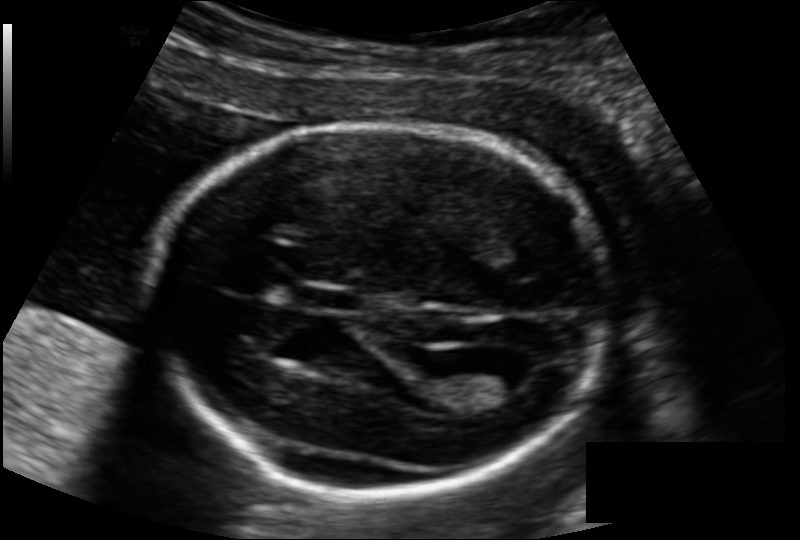
From this fetal ultrasound, estimate the head circumference (image width 106.7 mm).

Head circumference: 176.4 mm.